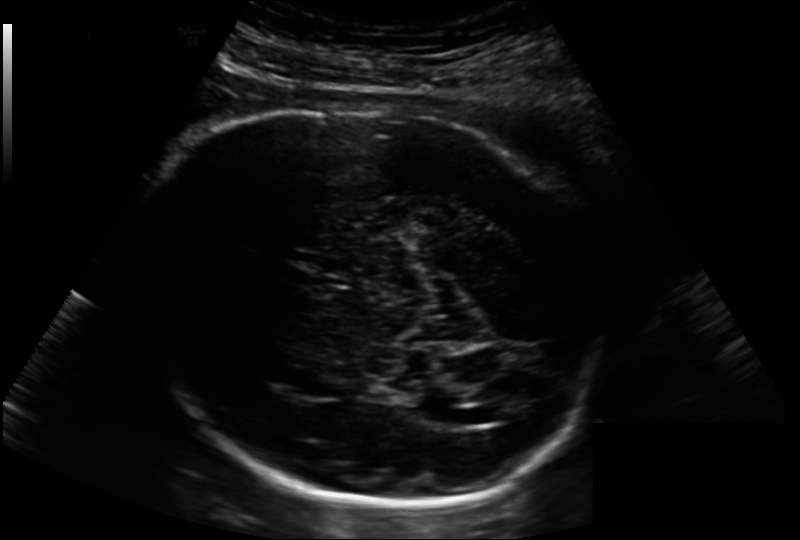
Fetal head ultrasound. Image width: 161.6 mm. Where is the fetal head?

Head bounding box: [123,105,601,502]